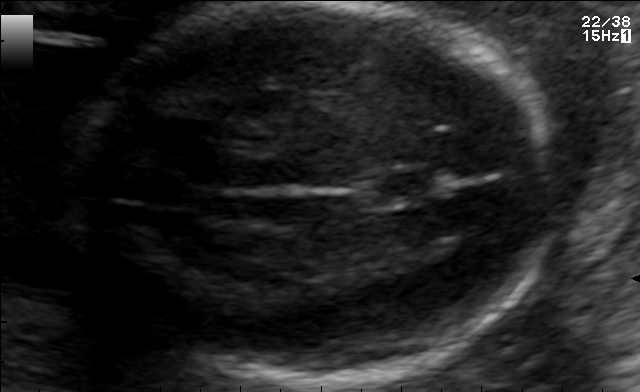
Fetal brain, trans-thalamic plane. Give [x1,y1,x2,y2] bounding boxes for each visible structure among: fetal head, CSP, LV.

Head: [64,4,557,383]
CSP: [365,166,442,206]